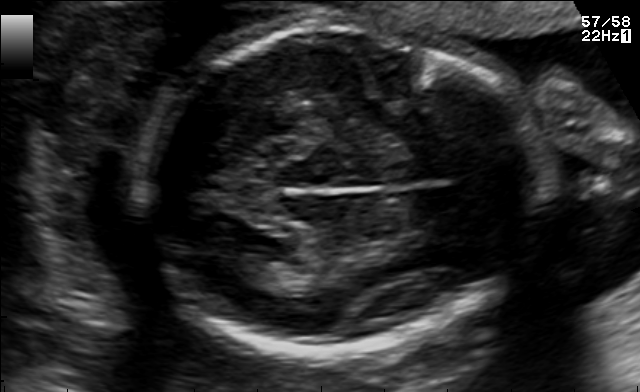
Fetal brain, trans-thalamic plane. Locate the fetal head and, if visible, the cavum septum pellucidum (CSP) and lateral ventricle (LV). Give bounding boxes as [x1,y1,x2,y2].

Head: [141,23,541,352]